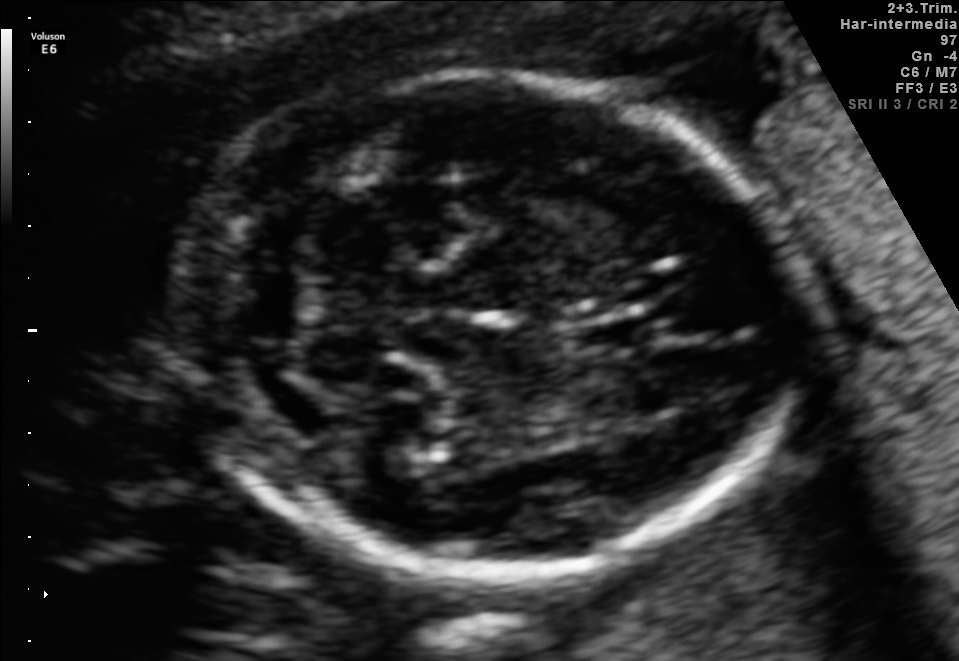
Fetal brain, trans-cerebellum plane. Locate the fetal head and, if visible, the cavum septum pellucidum (CSP) and lateral ventricle (LV). Give bounding boxes as [x1,y1,x2,y2].

Head: [177,73,788,574]
CSP: [565,305,656,365]